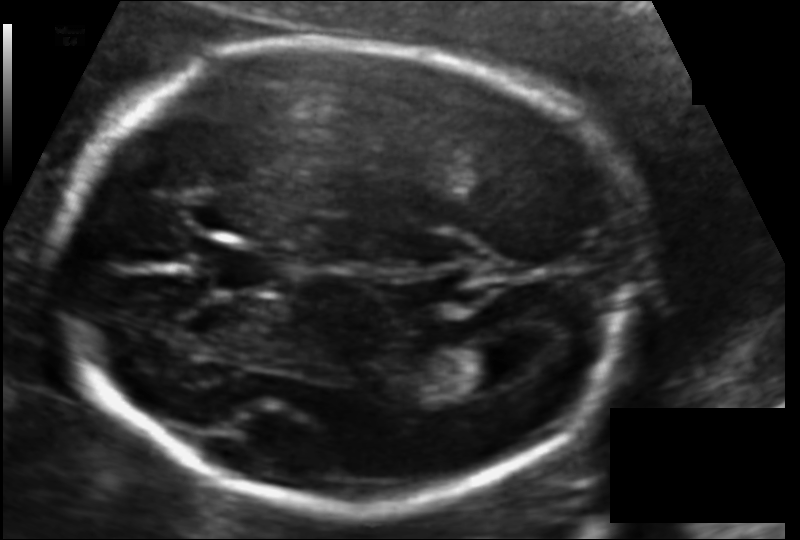
Fetal head ultrasound. Image width: 92.7 mm. Where is the lateral ventricle?

Lateral ventricle bounding box: [447,335,534,397]